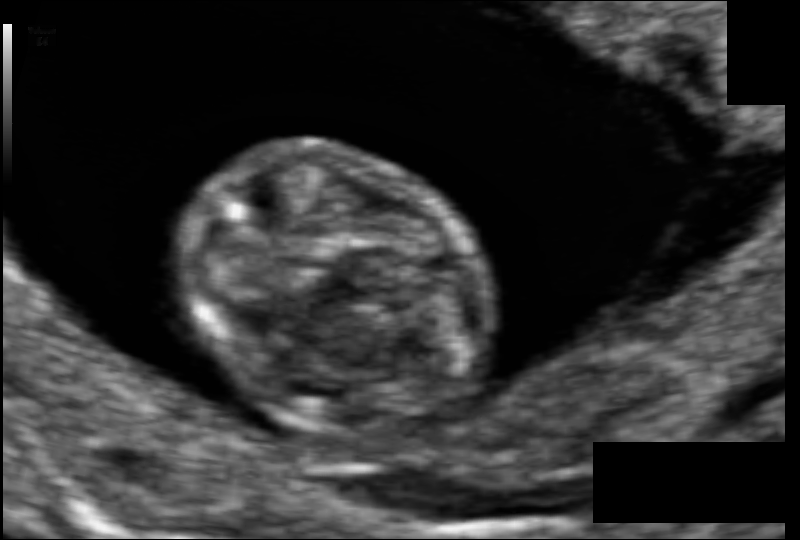
What is the fetal head circumference? Image width is 49.0 mm.

59.8 mm